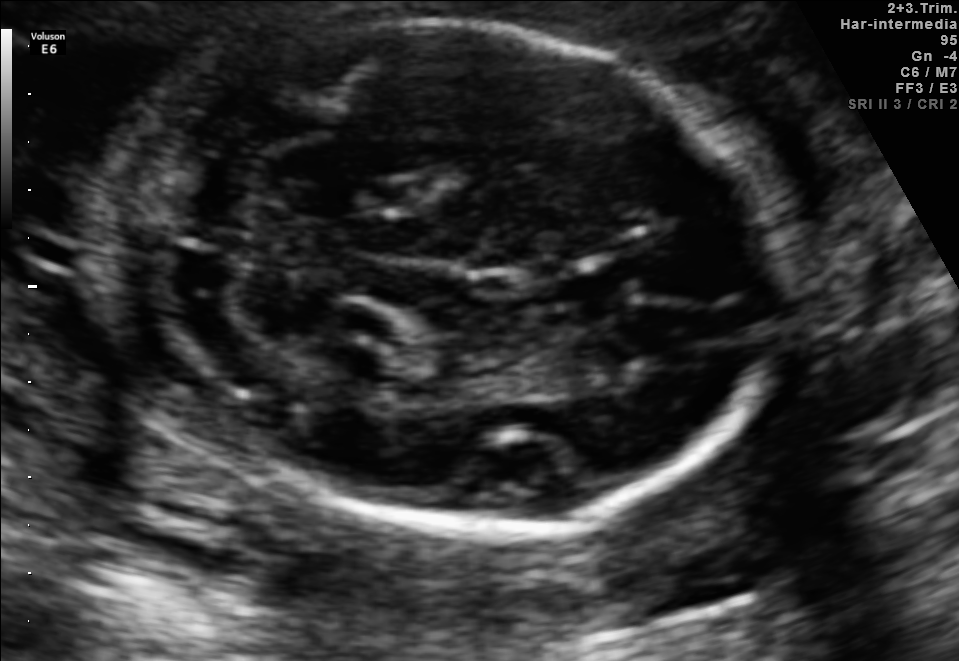
In this fetal brain, trans-cerebellum plane, give bounding boxes for the head outline, cavum septum pellucidum (CSP), and lateral ventricle (LV), where visible.

Head: [89,19,788,534]